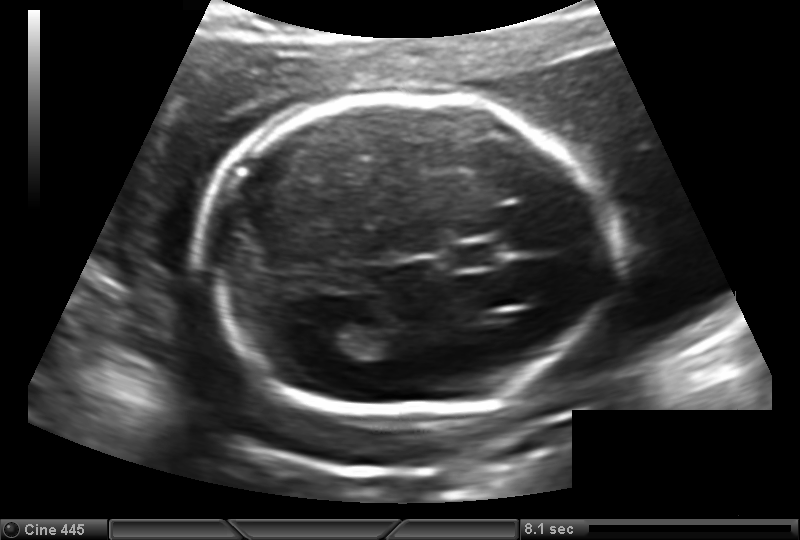
In this fetal head ultrasound, give the bounding box of the fetal head. Image width: 119.4 mm.

[208,94,607,415]